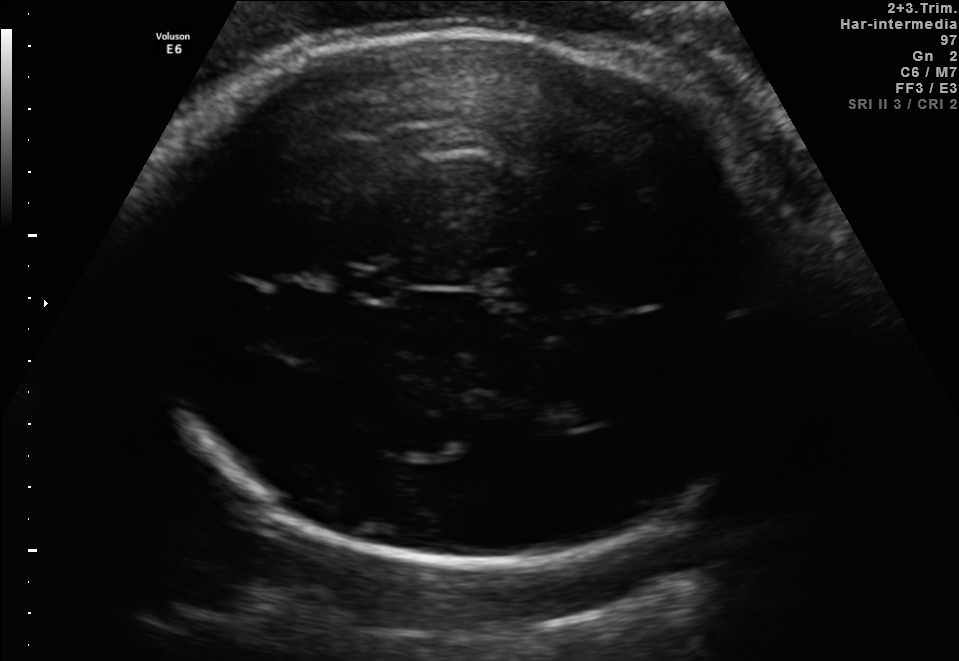
Fetal brain, trans-thalamic plane. Locate the fetal head and, if visible, the cavum septum pellucidum (CSP) and lateral ventricle (LV). Give bounding boxes as [x1,y1,x2,y2].

Head: [130,29,799,564]
CSP: [351,270,396,300]
Lateral ventricle: [552,385,621,431]